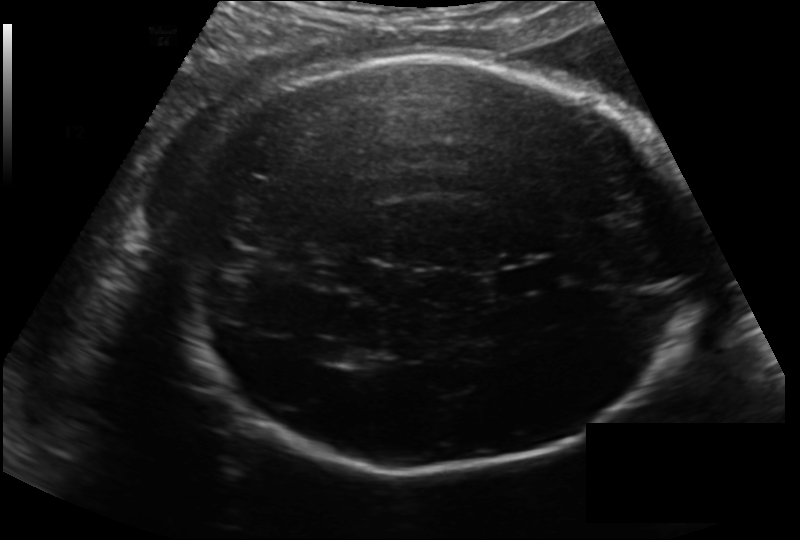
Estimate the fetal head circumference from this 2D ultrasound.

Head circumference: 274.4 mm (image width 146.5 mm).